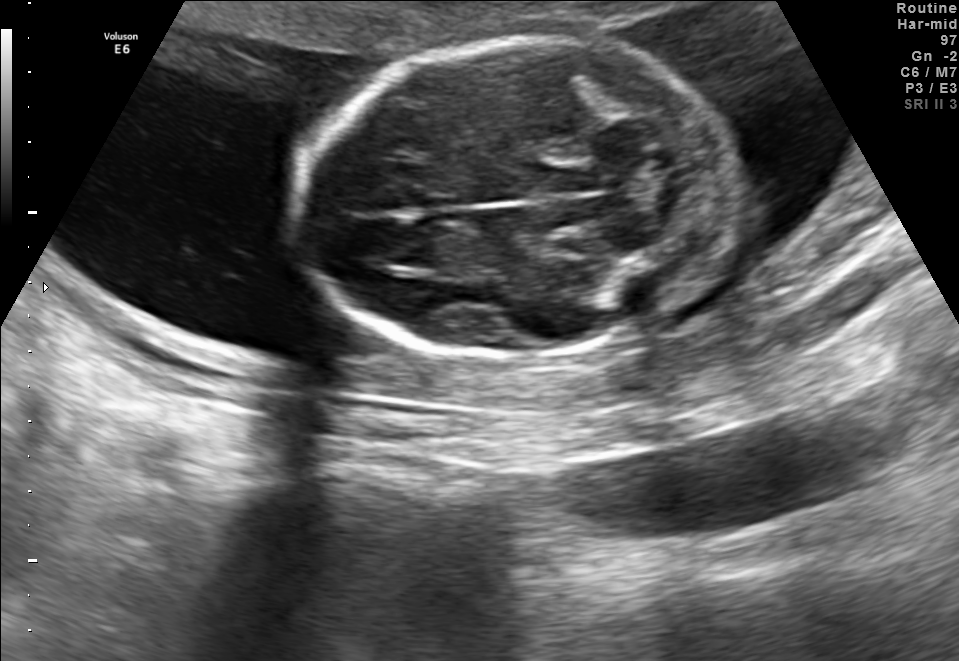
Fetal brain, trans-thalamic plane. Where is the fetal head?

Head bounding box: [291,36,738,363]